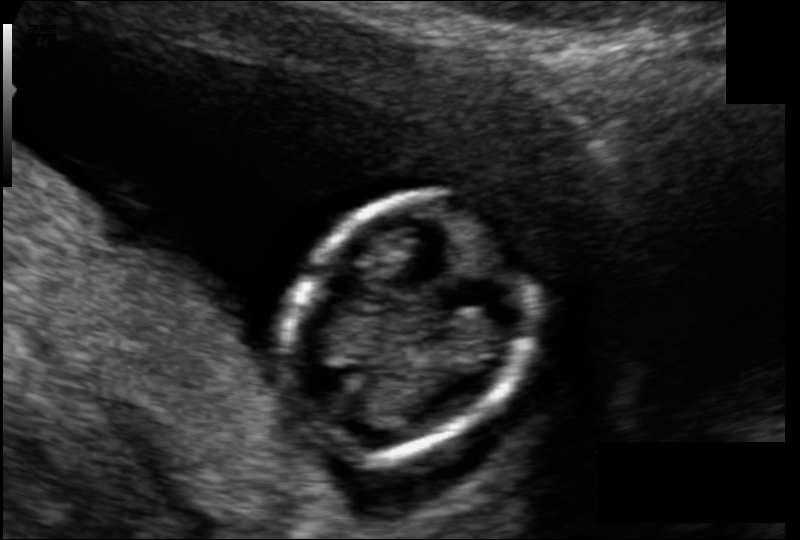
From this fetal ultrasound, estimate the head circumference (image width 71.6 mm).

Head circumference: 75.2 mm.